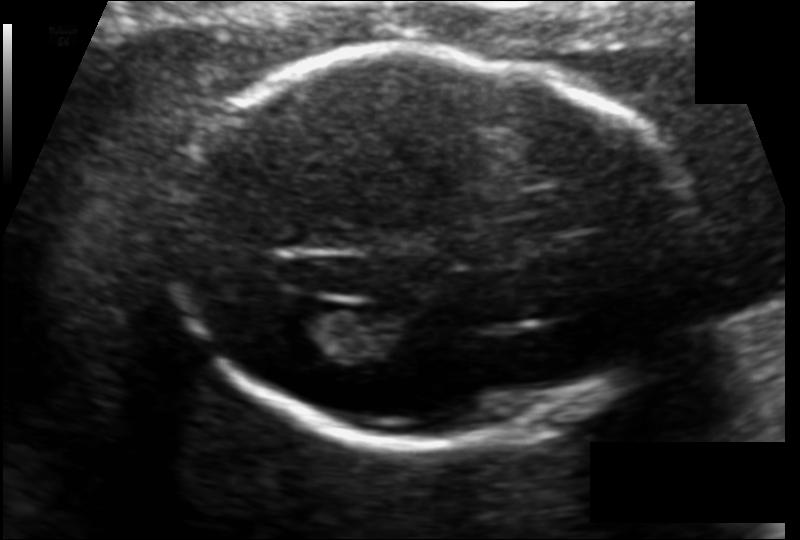
Measure the fetal head circumference shown in this ultrasound image. Image width: 96.2 mm.

Head circumference: 181.0 mm.